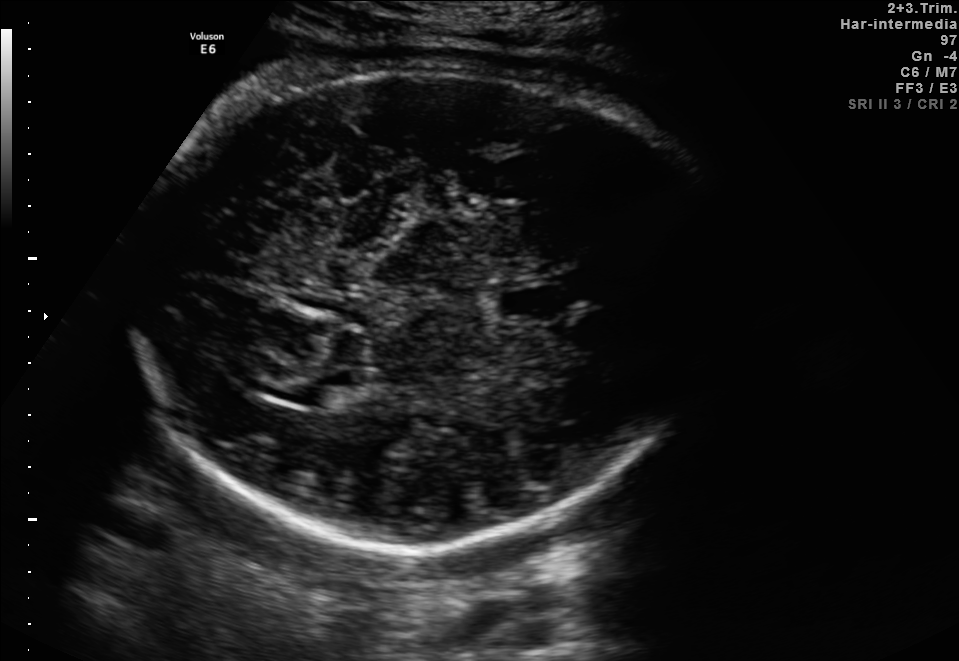
Fetal brain, trans-thalamic plane. Locate the fetal head.

Head: [129,63,720,546]